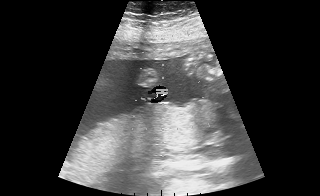
Classify this ultrasound image as one of these — fetal abdomen, fetal brain, fetal femur, fetal thorax, maternal cervix, or other. If it's fetal brain and one of the three standard brain planes (trans-thalamic, trans-cerebellum, trans-ventricular), name which.

Other